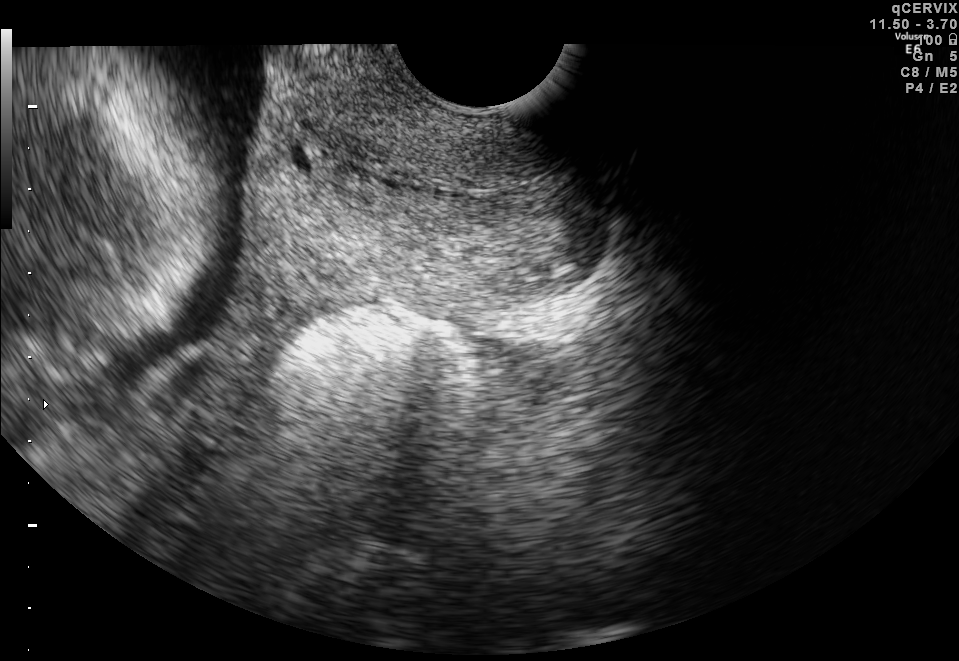
Which standard ultrasound plane is shown: fetal abdomen, fetal brain, fetal femur, fetal thorax, maternal cervix, or other? If it's fetal brain and one of the three standard brain planes (trans-thalamic, trans-cerebellum, trans-ventricular), name which.

Maternal cervix